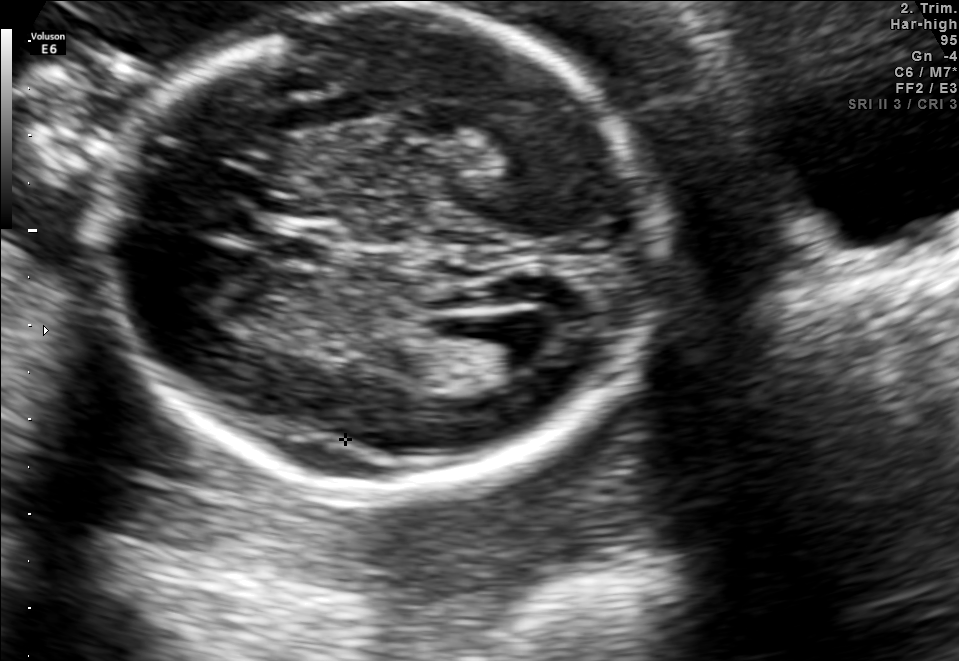
Fetal brain, trans-ventricular plane. Locate the cavum septum pellucidum.

CSP: [276,232,332,267]